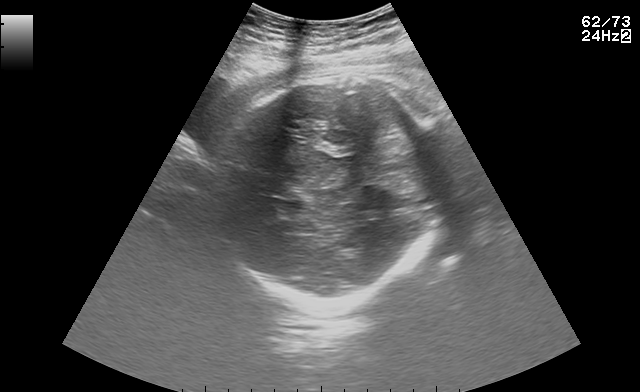
Fetal brain, trans-thalamic plane. Locate the fetal head.

Head: [213,72,442,304]